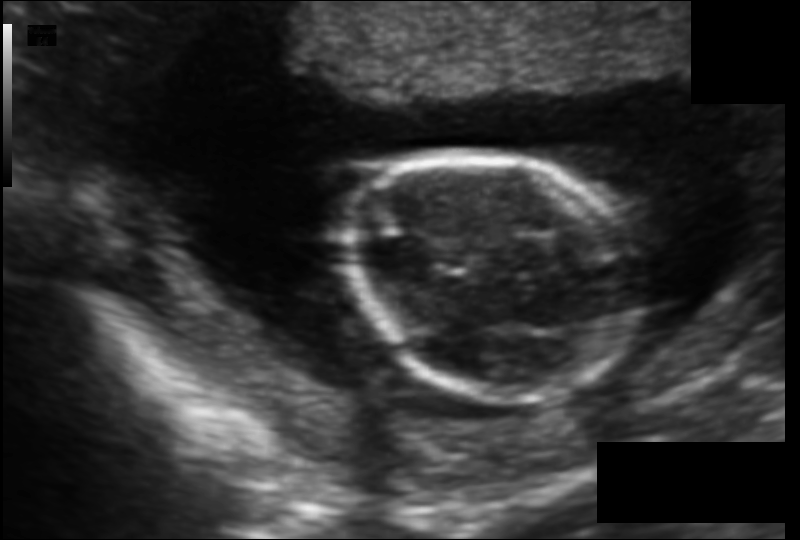
Estimate the fetal head circumference from this 2D ultrasound.

Head circumference: 99.4 mm (image width 92.1 mm).